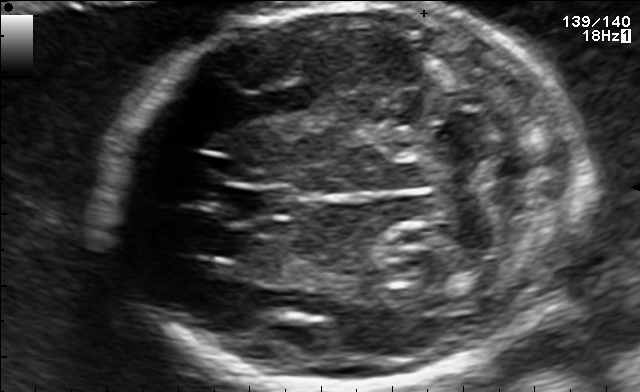
Fetal brain, trans-cerebellum plane. Where is the fetal head?

Head bounding box: [107,5,587,388]